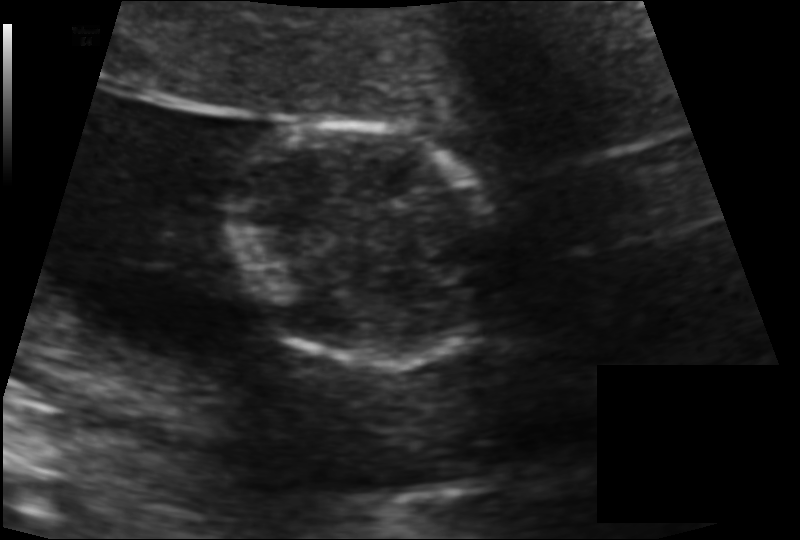
Estimate the fetal head circumference from this 2D ultrasound.

Head circumference: 96.8 mm (image width 91.8 mm).